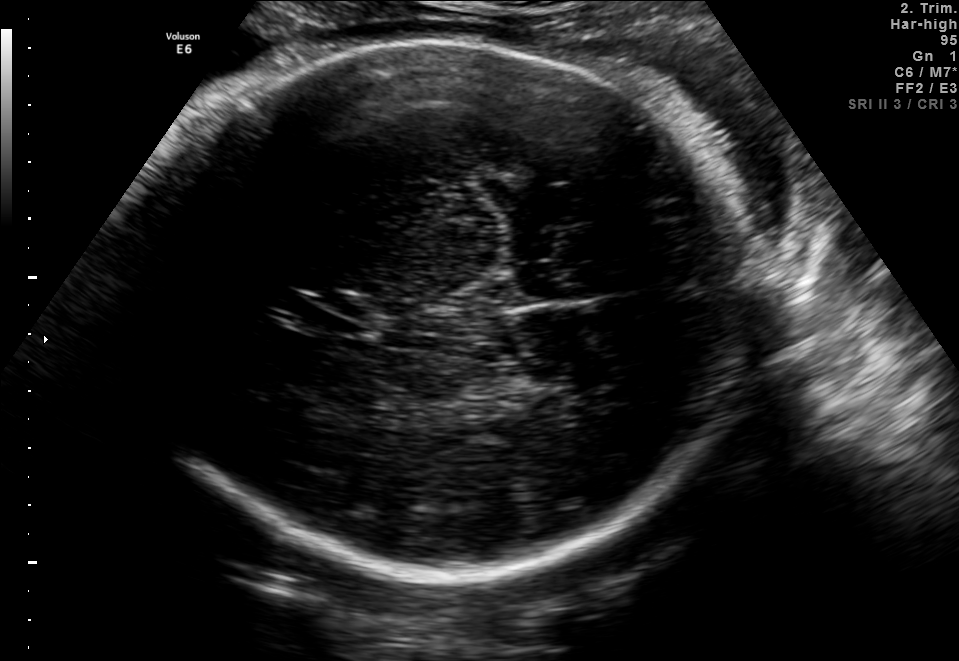
Fetal brain, trans-thalamic plane. Where is the fetal head?

Head bounding box: [124,43,749,576]